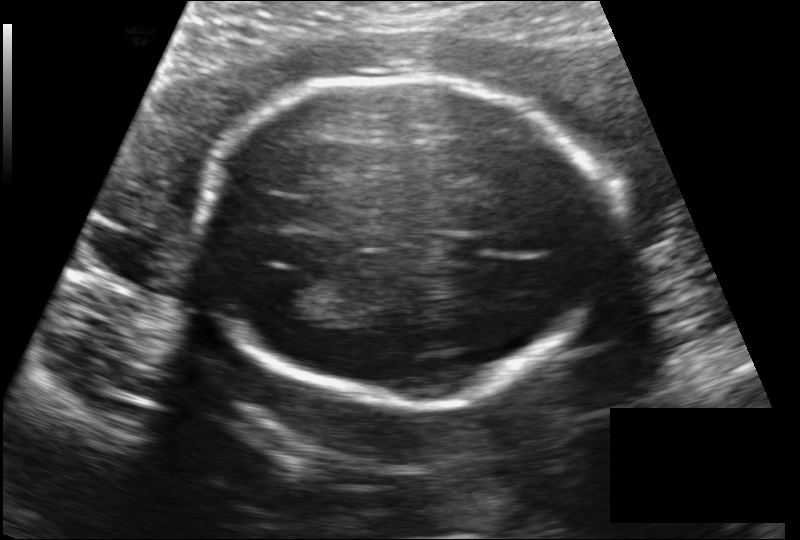
Fetal head ultrasound. Image width: 119.2 mm. Where is the fetal head?

Head bounding box: [199,73,598,402]